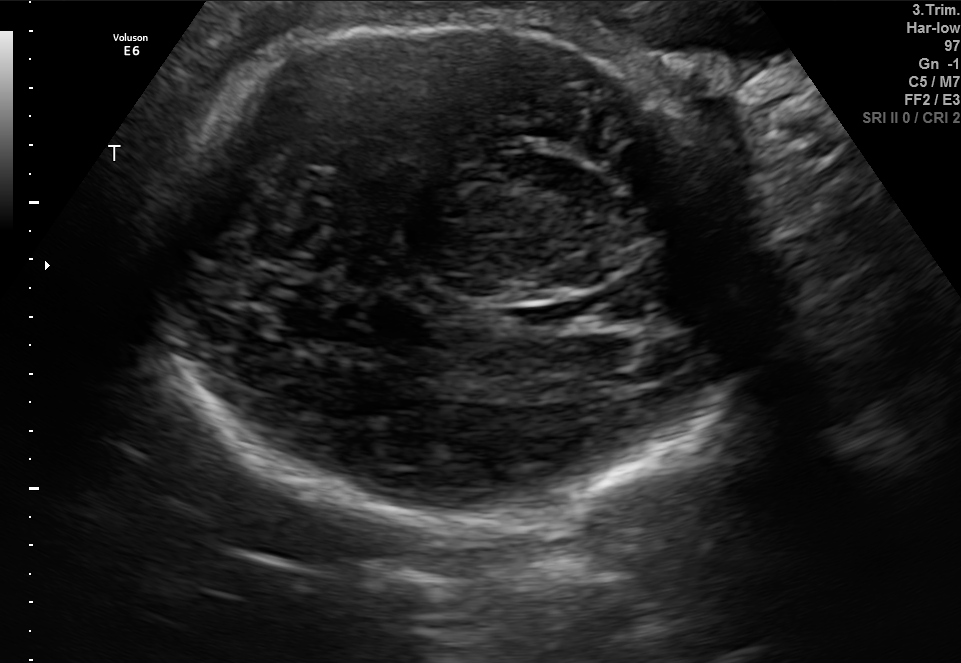
Fetal brain, trans-thalamic plane. Give [x1,y1,x2,y2] bounding boxes for each visible structure among: fetal head, CSP, LV.

Head: [160,16,751,531]